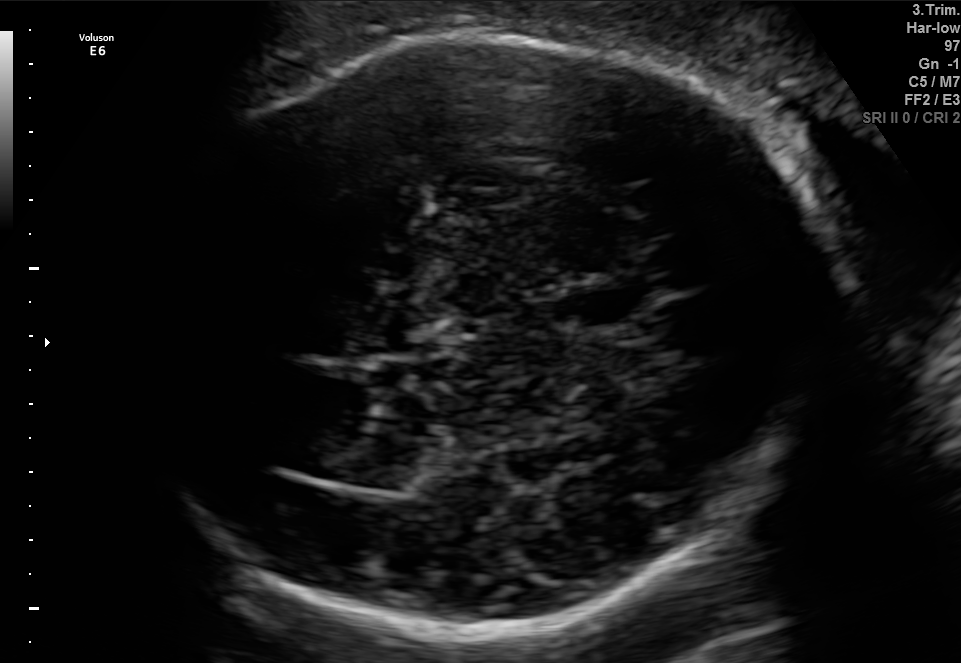
In this fetal brain, trans-thalamic plane, give the bounding box of the lateral ventricle.

[294,403,427,499]